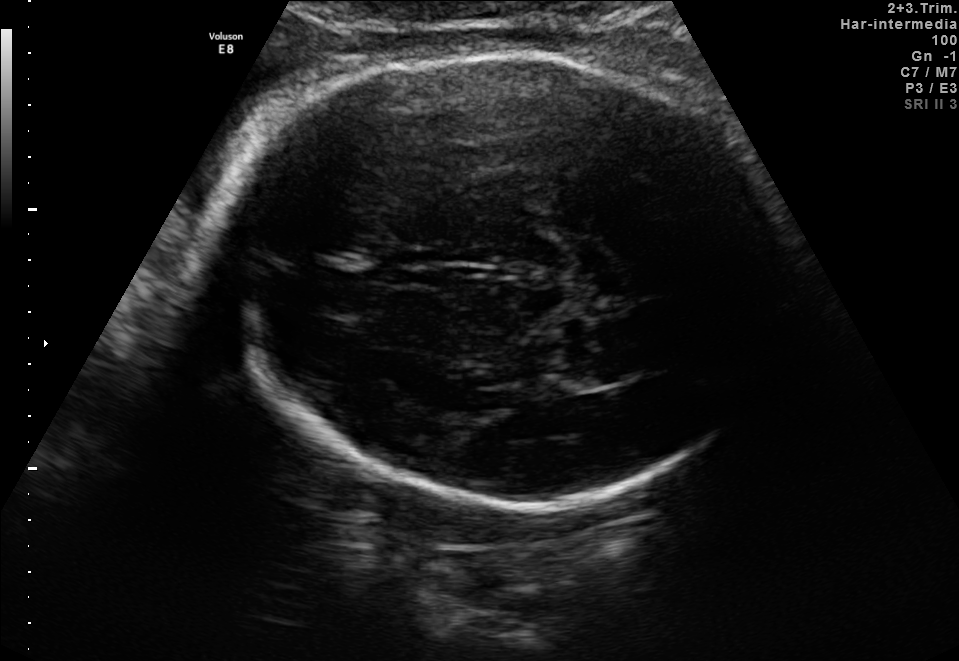
In this fetal brain, trans-thalamic plane, give the bounding box of the fetal head.

[219,52,788,513]